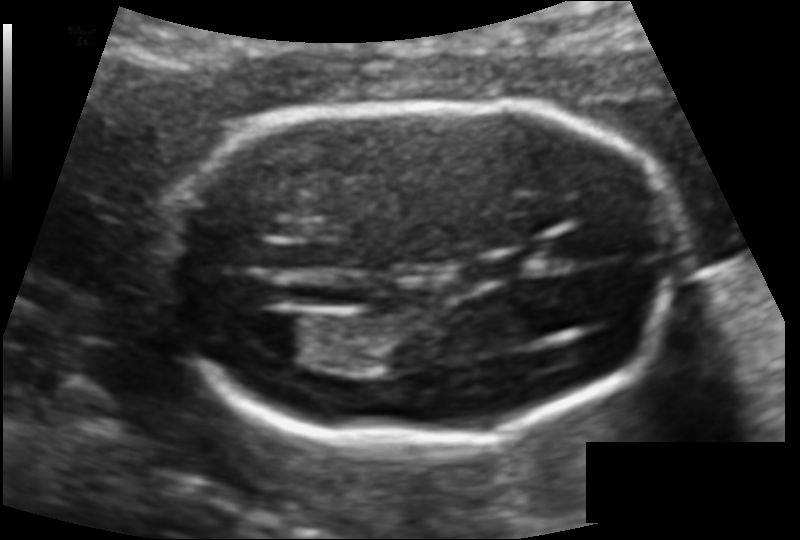
From this fetal ultrasound, estimate the head circumference (image width 87.1 mm).

Head circumference: 155.3 mm.